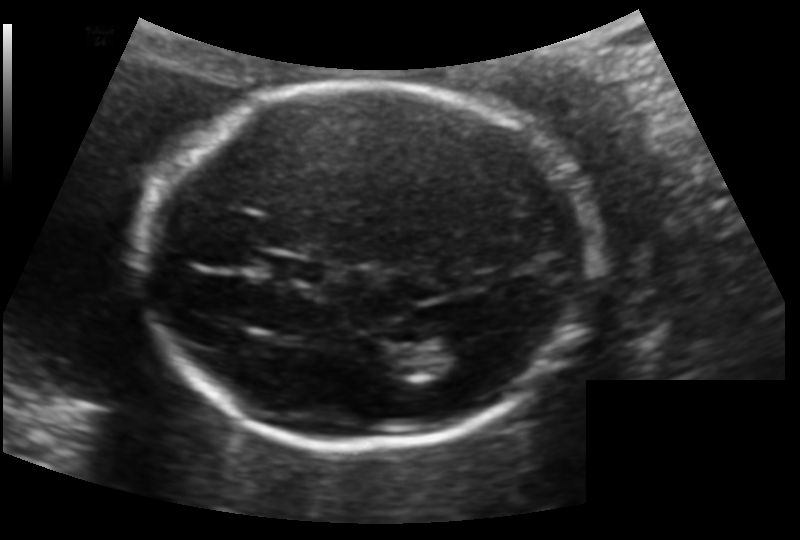
In this fetal head ultrasound, give the bounding box of the lateral ventricle. Image width: 106.4 mm.

[424,329,484,375]